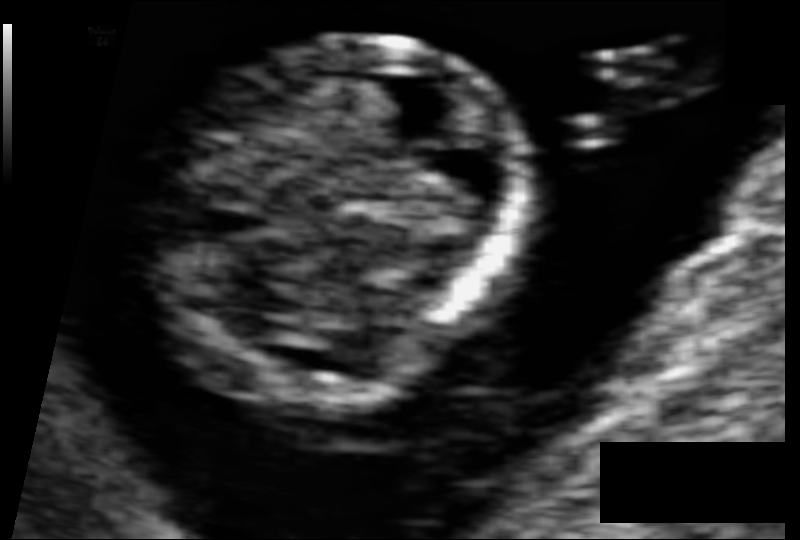
Fetal head ultrasound. Image width: 43.4 mm. Locate the fetal head and, if visible, the cavum septum pellucidum (CSP) and lateral ventricle (LV). Give bounding boxes as [x1,y1,x2,y2].

Head: [142,36,525,408]